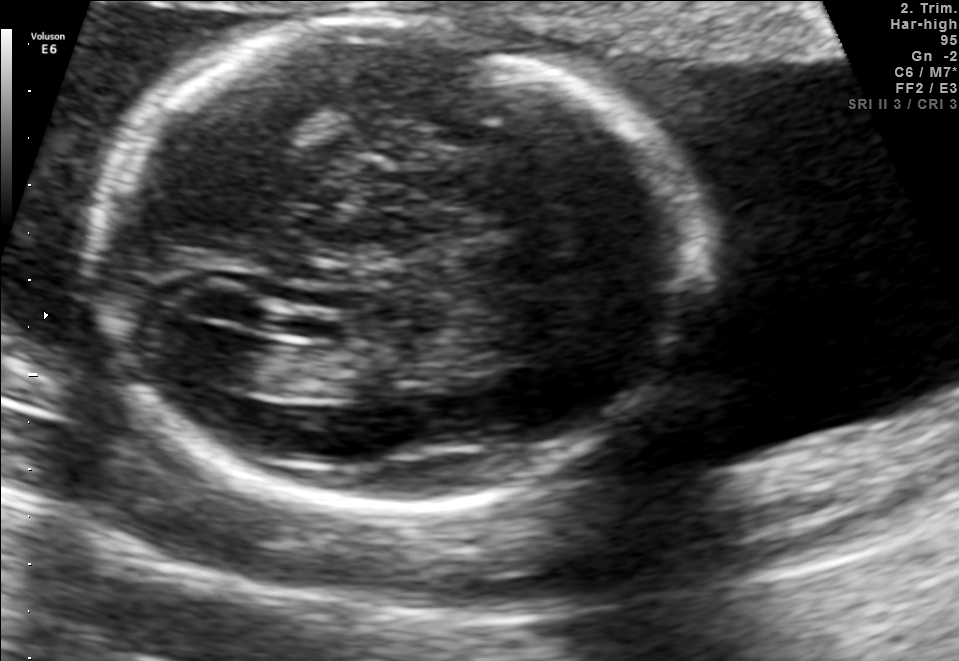
Fetal brain, trans-ventricular plane. Where is the fetal head?

Head bounding box: [81,6,708,523]